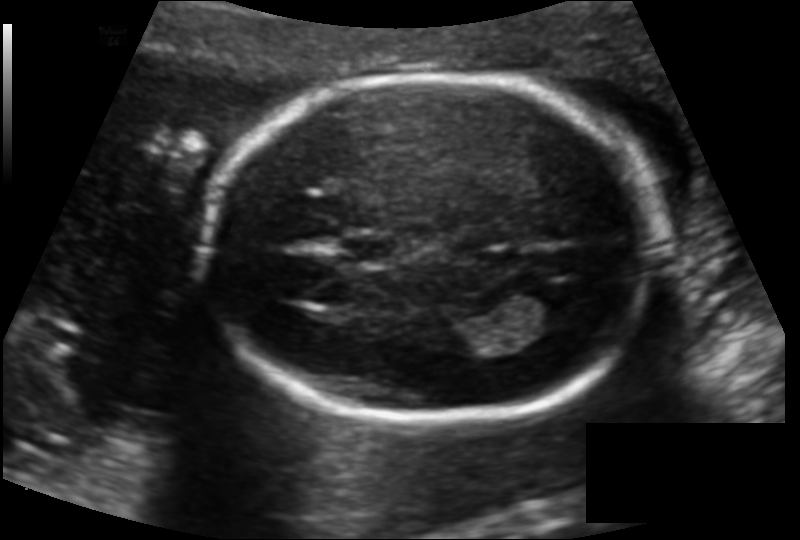
In this fetal head ultrasound, give bounding boxes for the head outline, cavum septum pellucidum (CSP), and lateral ventricle (LV), where visible. Image width: 104.1 mm.

Head: [205,76,653,420]
CSP: [340,233,401,265]
Lateral ventricle: [517,270,595,336]